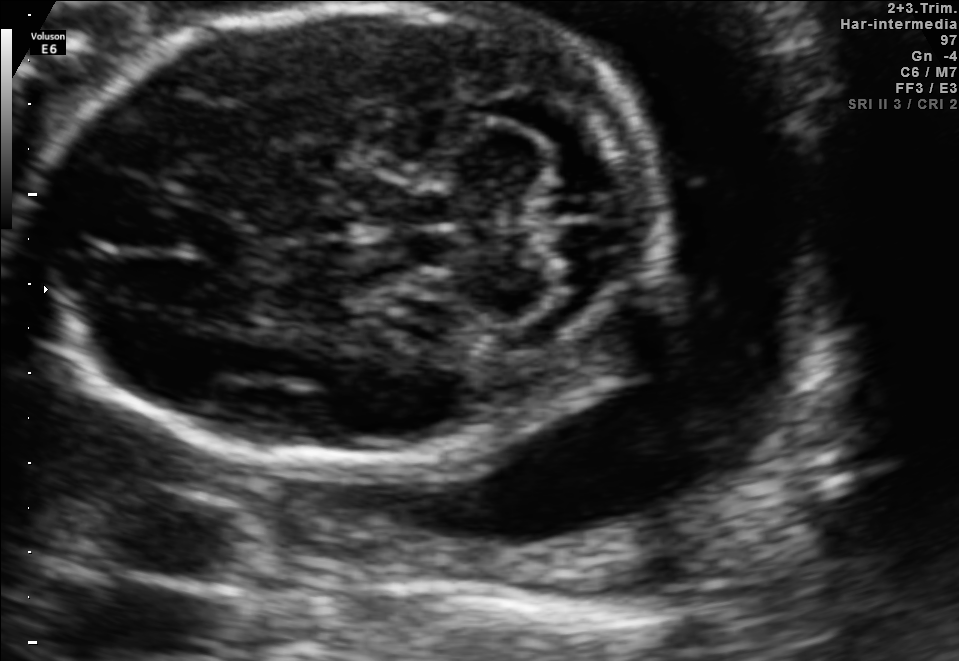
Fetal brain, trans-cerebellum plane. Locate the cavum septum pellucidum.

CSP: [167,199,252,270]